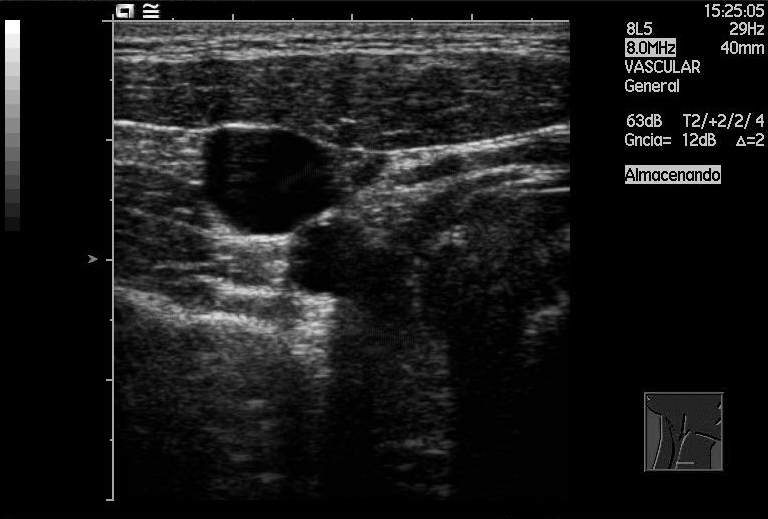
Classify this ultrasound image as one of these — fetal abdomen, fetal brain, fetal femur, fetal thorax, maternal cervix, or other. If it's fetal brain and one of the three standard brain planes (trans-thalamic, trans-cerebellum, trans-ventricular), name which.

Other